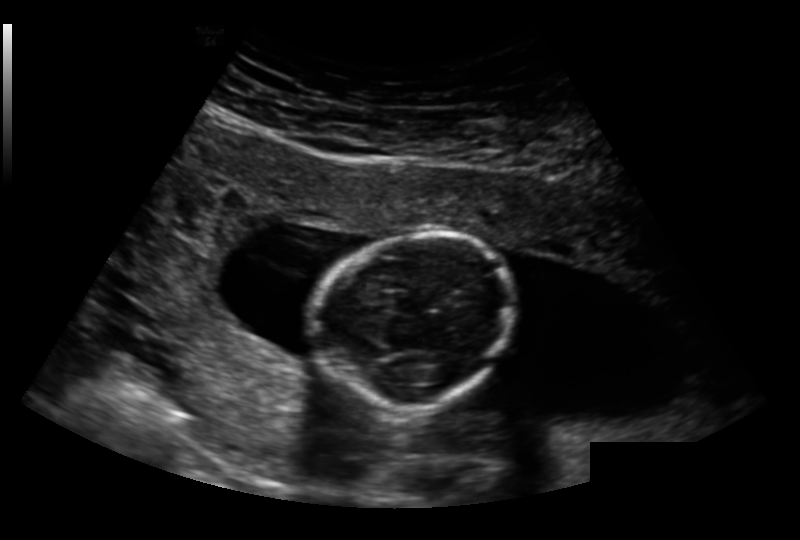
Measure the fetal head circumference shown in this ultrasound image. Image width: 152.4 mm.

Head circumference: 116.8 mm.